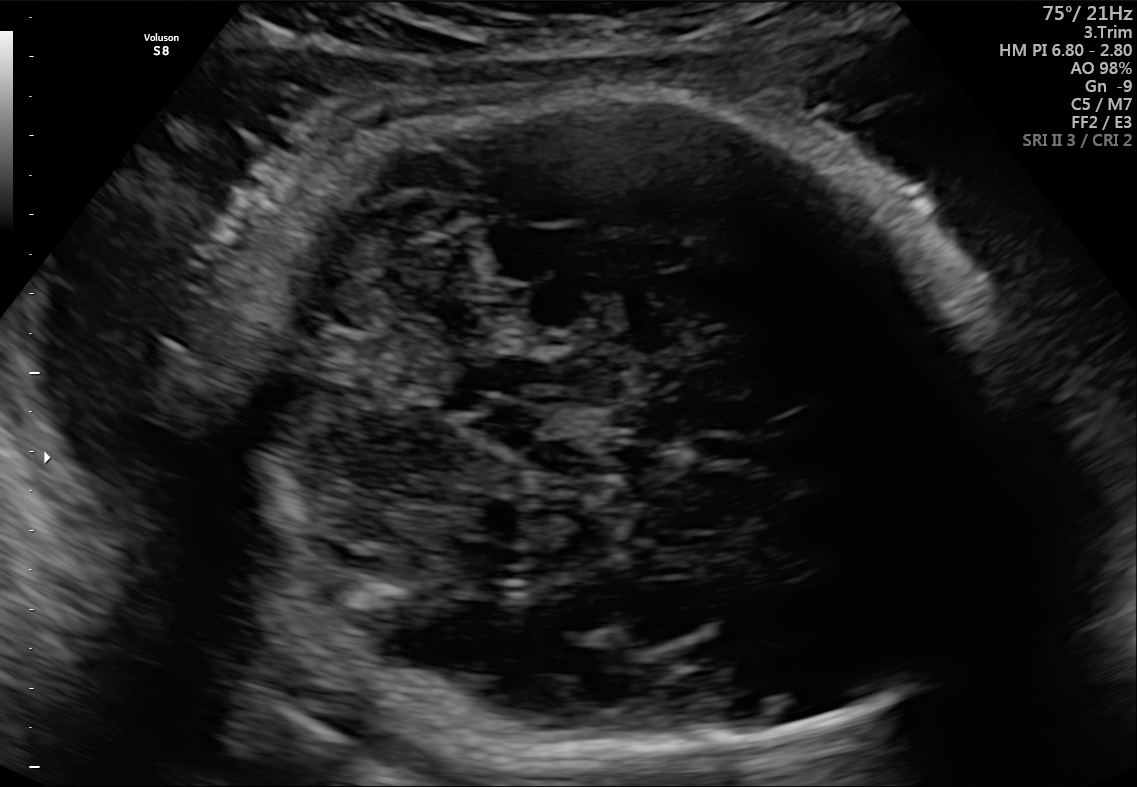
Fetal brain, trans-cerebellum plane. Locate the fetal head and, if visible, the cavum septum pellucidum (CSP) and lateral ventricle (LV). Give bounding boxes as [x1,y1,x2,y2].

Head: [199,85,1014,762]